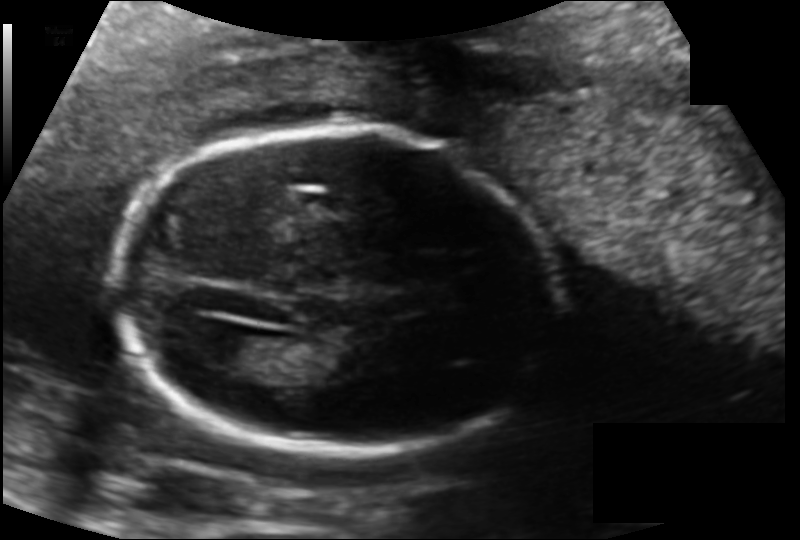
In this fetal head ultrasound, give bounding boxes for the head outline, cavum septum pellucidum (CSP), and lateral ventricle (LV), where visible. Image width: 107.0 mm.

Head: [115,127,556,453]
Lateral ventricle: [197,329,267,375]